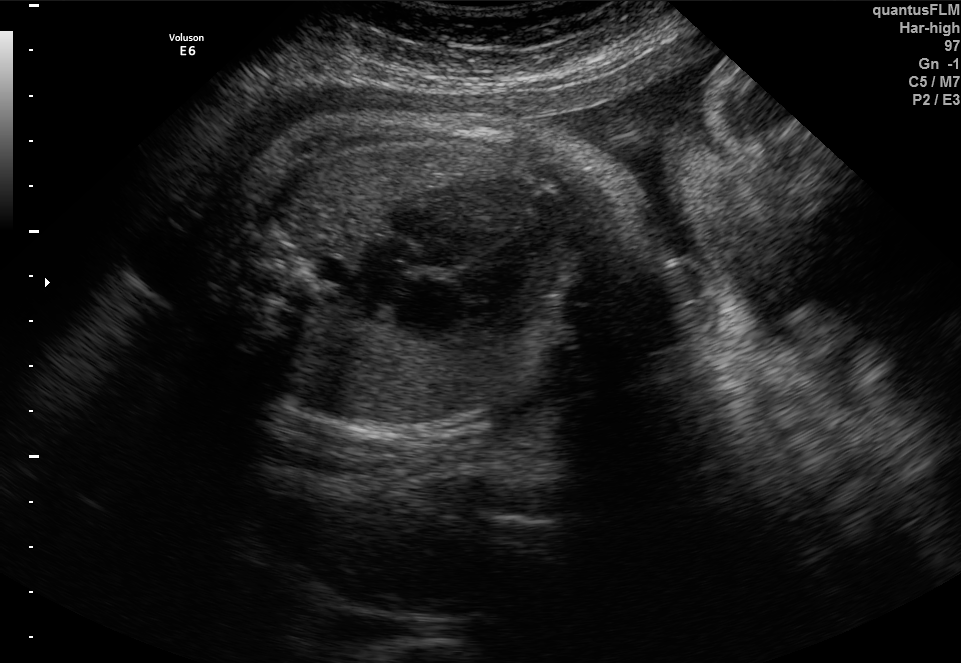
Classify this ultrasound image as one of these — fetal abdomen, fetal brain, fetal femur, fetal thorax, maternal cervix, or other. If it's fetal brain and one of the three standard brain planes (trans-thalamic, trans-cerebellum, trans-ventricular), name which.

Fetal thorax